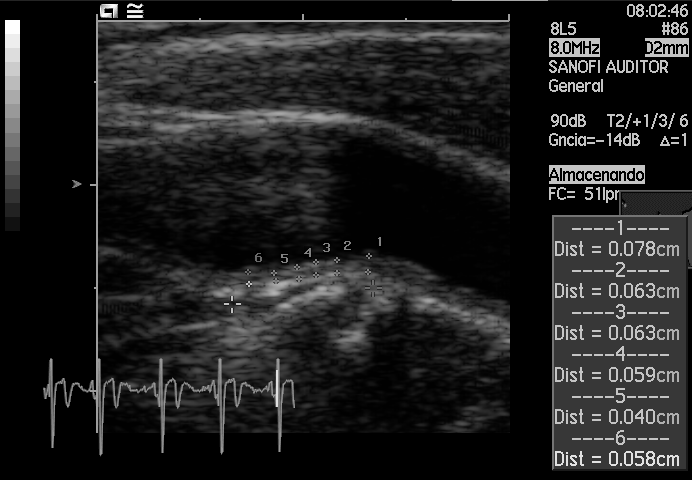
Classify this ultrasound image as one of these — fetal abdomen, fetal brain, fetal femur, fetal thorax, maternal cervix, or other. If it's fetal brain and one of the three standard brain planes (trans-thalamic, trans-cerebellum, trans-ventricular), name which.

Other